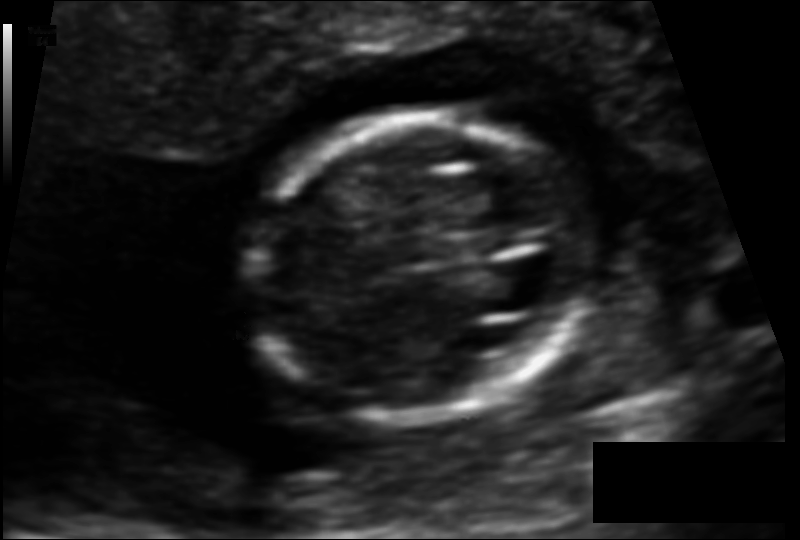
In this fetal head ultrasound, give bounding boxes for the head outline, cavum septum pellucidum (CSP), and lateral ventricle (LV), where visible. Image width: 73.5 mm.

Head: [244,114,592,422]